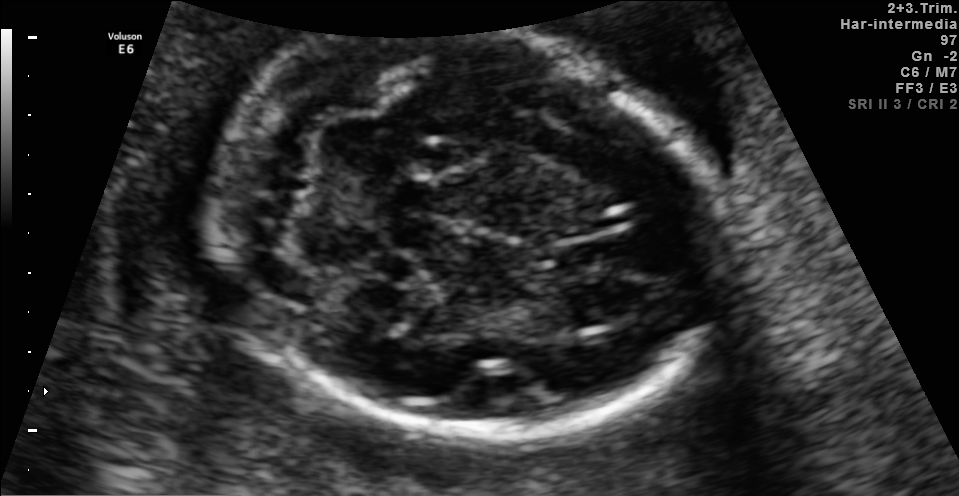
In this fetal brain, trans-cerebellum plane, give the bounding box of the fetal head.

[214,11,723,438]